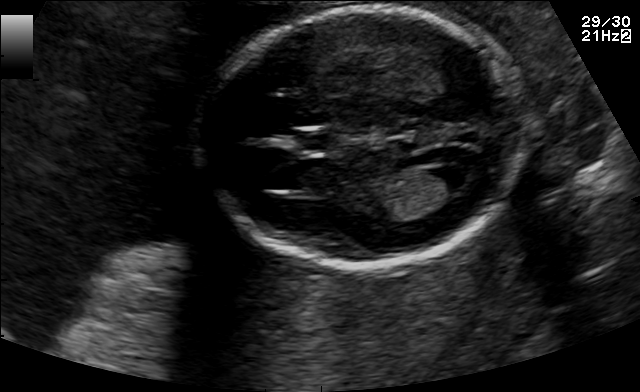
In this fetal brain, trans-ventricular plane, give the bounding box of the fetal head.

[195,4,539,275]